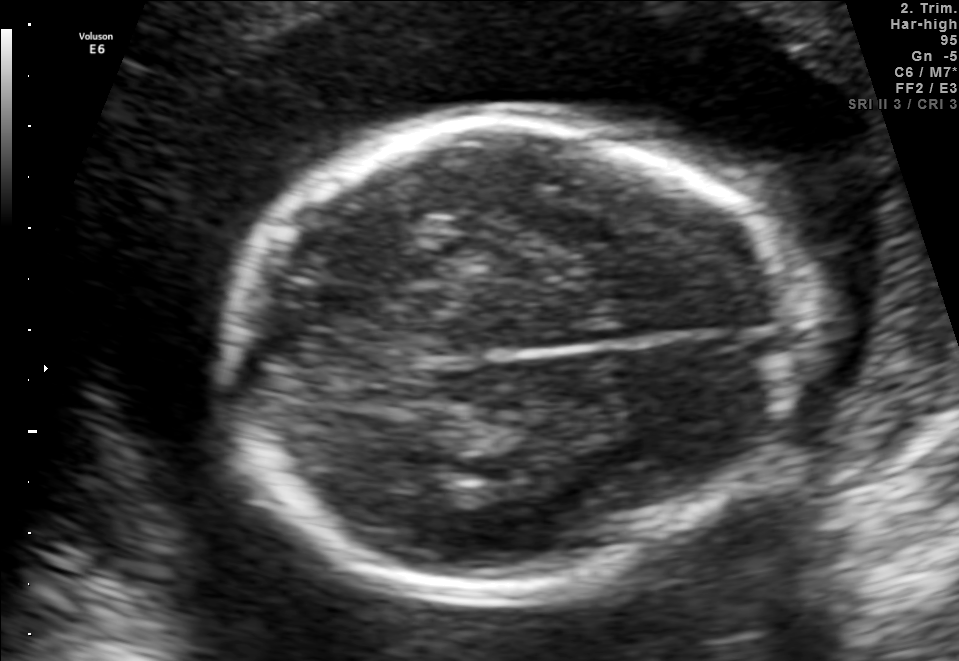
Fetal brain, trans-thalamic plane. Locate the fetal head and, if visible, the cavum septum pellucidum (CSP) and lateral ventricle (LV). Give bounding boxes as [x1,y1,x2,y2].

Head: [218,118,803,595]